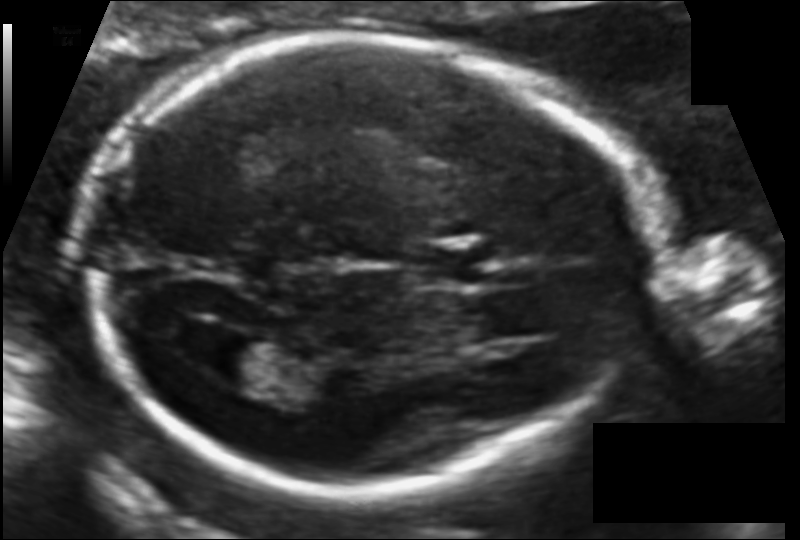
Fetal head ultrasound. Image width: 87.0 mm. Locate the fetal head and, if visible, the cavum septum pellucidum (CSP) and lateral ventricle (LV). Give bounding boxes as [x1,y1,x2,y2].

Head: [87,37,643,493]
CSP: [413,245,477,285]
Lateral ventricle: [190,318,279,392]